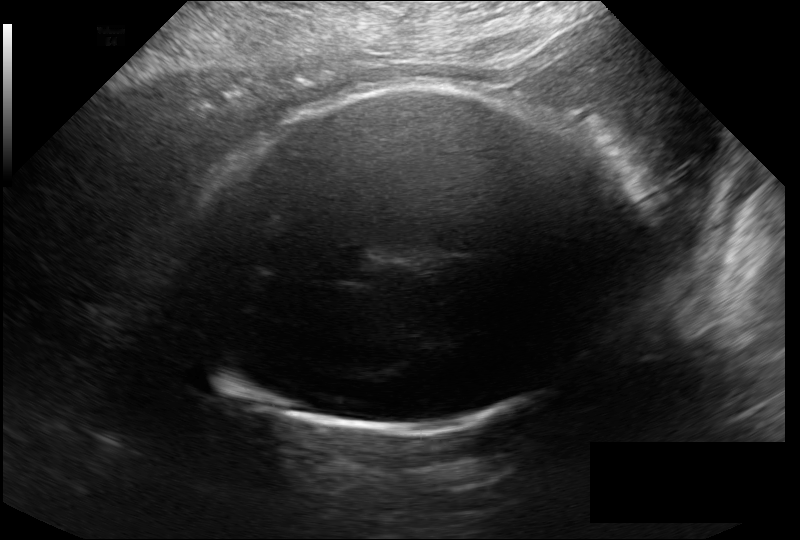
From this fetal ultrasound, estimate the head circumference (image width 196.8 mm).

Head circumference: 315.2 mm.